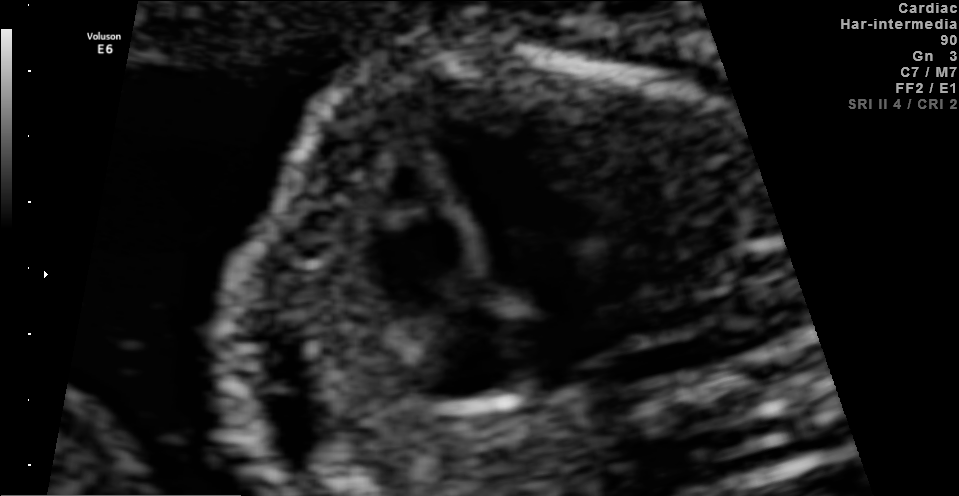
Classify this ultrasound image as one of these — fetal abdomen, fetal brain, fetal femur, fetal thorax, maternal cervix, or other. If it's fetal brain and one of the three standard brain planes (trans-thalamic, trans-cerebellum, trans-ventricular), name which.

Fetal thorax